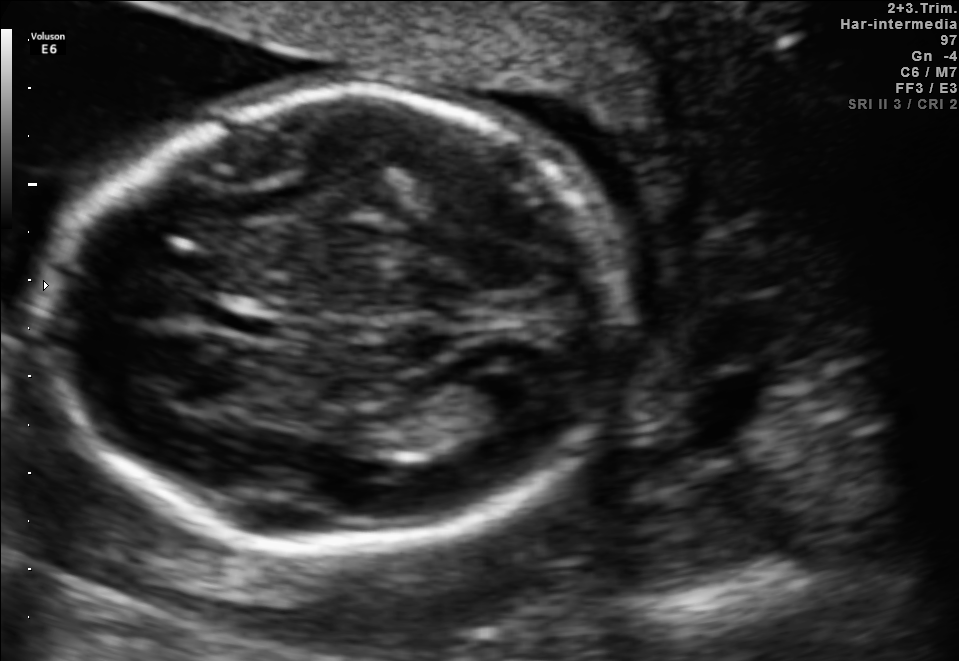
Identify the standard plane in this ultrasound image: fetal abdomen, fetal brain, fetal femur, fetal thorax, maternal cervix, or other. If it's fetal brain and one of the three standard brain planes (trans-thalamic, trans-cerebellum, trans-ventricular), name which.

Fetal brain (trans-ventricular plane)